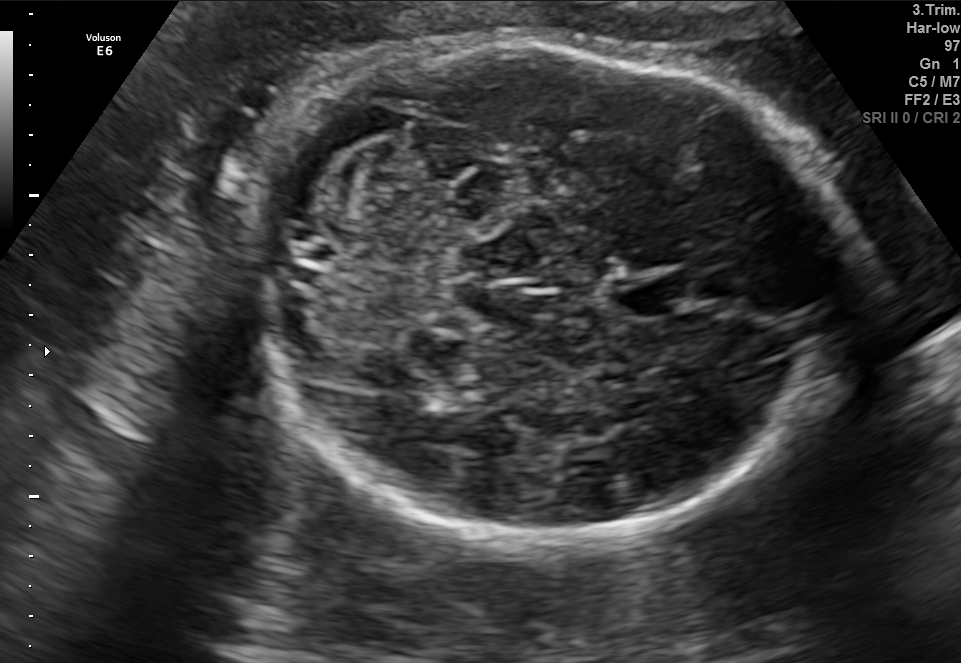
Fetal brain, trans-cerebellum plane. Where is the cavum septum pellucidum?

CSP bounding box: [609,265,696,329]